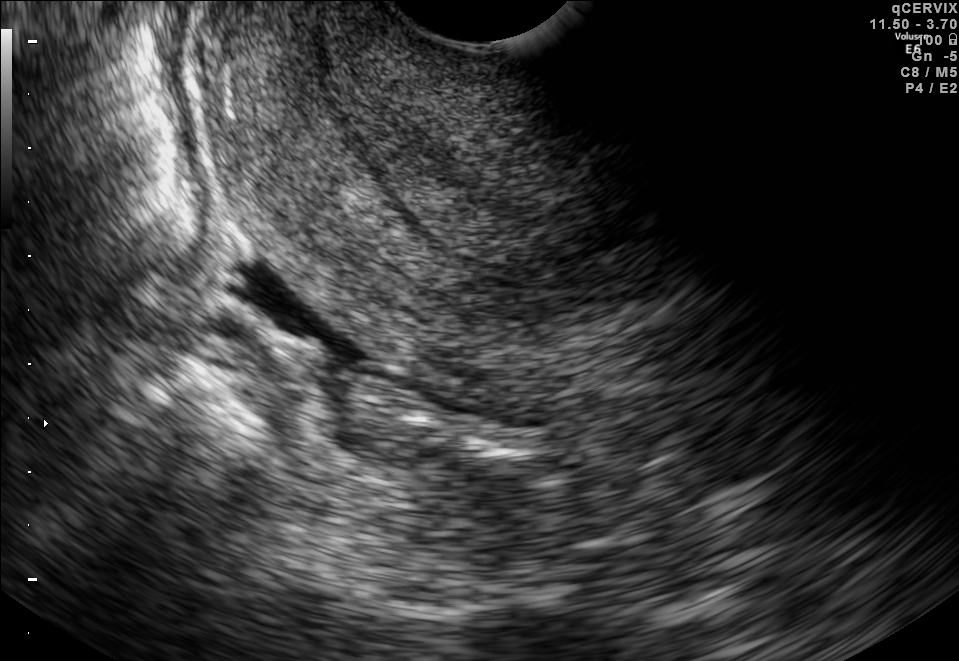
This is a 2D ultrasound frame. Does it show fetal abdomen, fetal brain, fetal femur, fetal thorax, maternal cervix, or other? If it's fetal brain and one of the three standard brain planes (trans-thalamic, trans-cerebellum, trans-ventricular), name which.

Maternal cervix